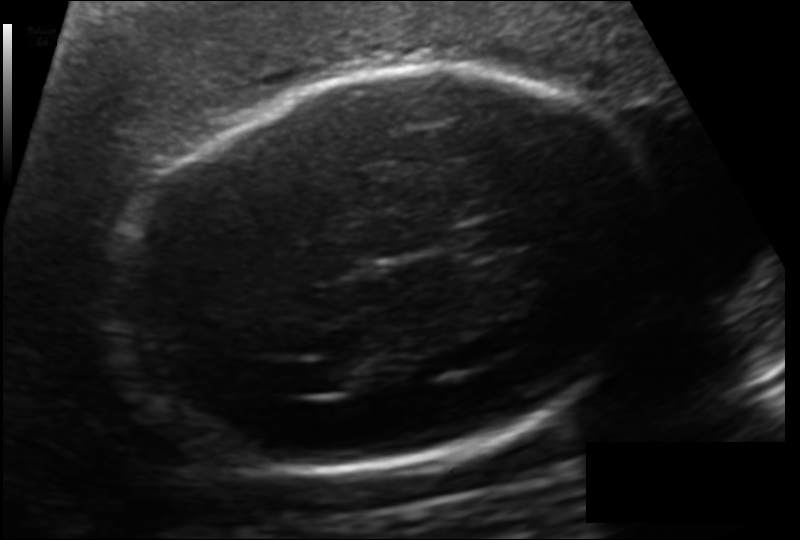
Fetal head ultrasound. Image width: 120.9 mm. Give [x1,y1,x2,y2] bounding boxes for each visible structure among: fetal head, CSP, LV.

Head: [110,69,657,471]
CSP: [450,209,527,264]
Lateral ventricle: [309,360,365,392]